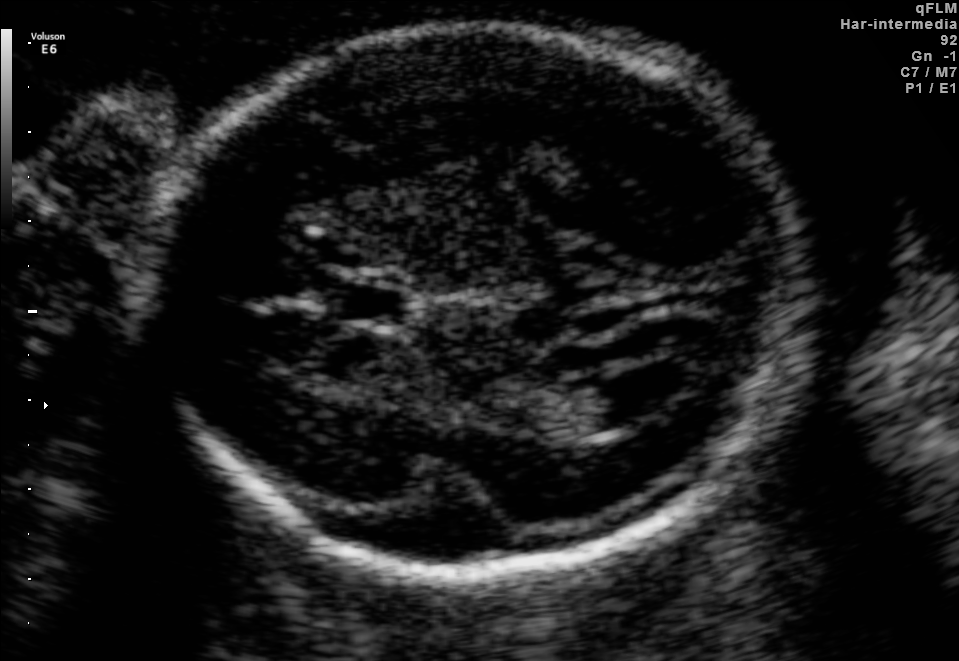
Which standard ultrasound plane is shown: fetal abdomen, fetal brain, fetal femur, fetal thorax, maternal cervix, or other? If it's fetal brain and one of the three standard brain planes (trans-thalamic, trans-cerebellum, trans-ventricular), name which.

Fetal brain (trans-ventricular plane)